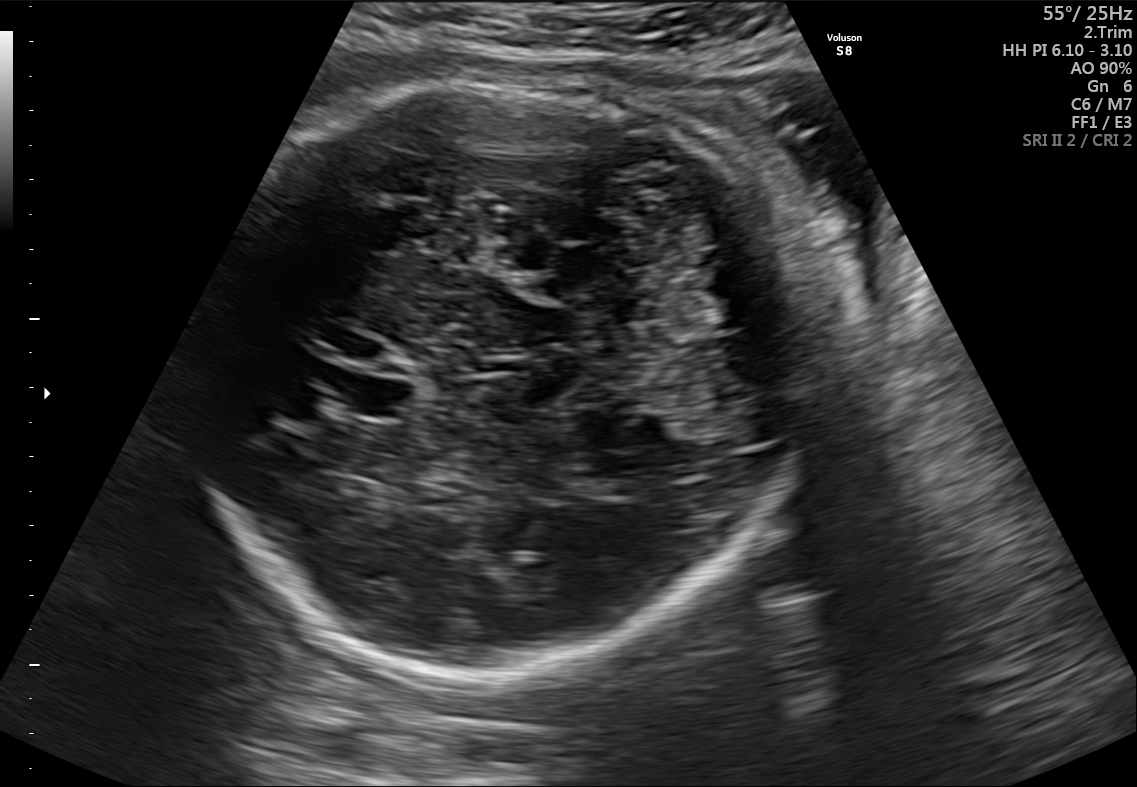
Fetal brain, trans-cerebellum plane. Locate the fetal head.

Head: [204,74,796,670]